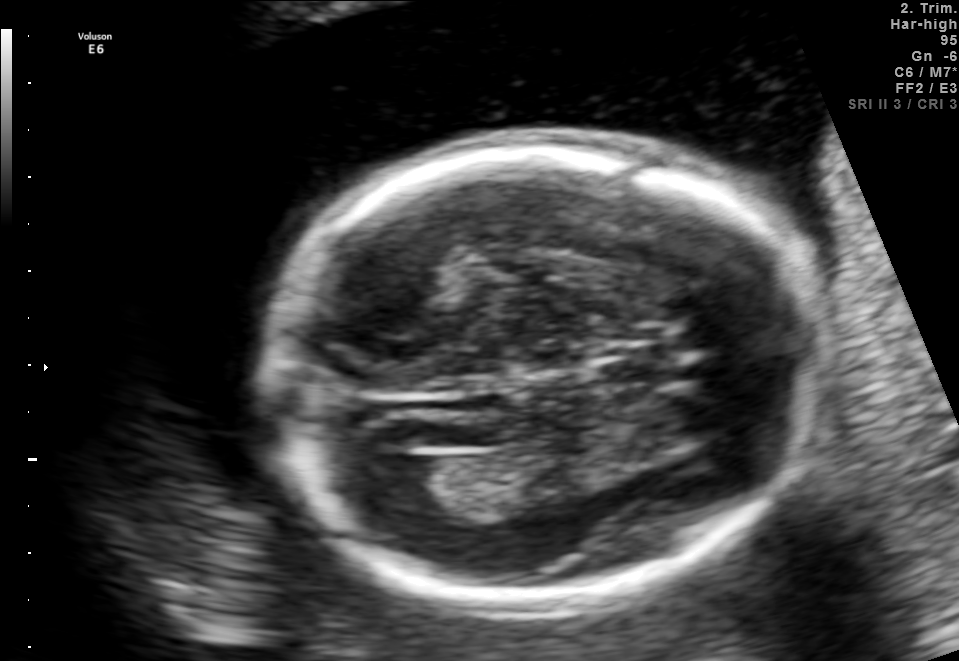
In this fetal brain, trans-ventricular plane, give the bounding box of the lateral ventricle.

[376,456,452,512]